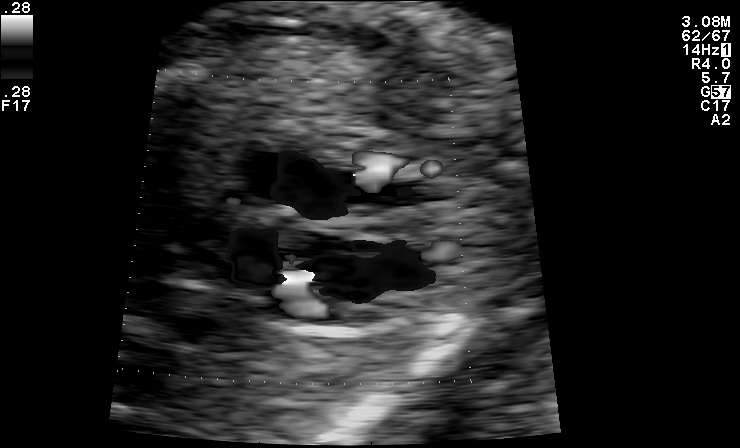
Identify the standard plane in this ultrasound image: fetal abdomen, fetal brain, fetal femur, fetal thorax, maternal cervix, or other. If it's fetal brain and one of the three standard brain planes (trans-thalamic, trans-cerebellum, trans-ventricular), name which.

Other